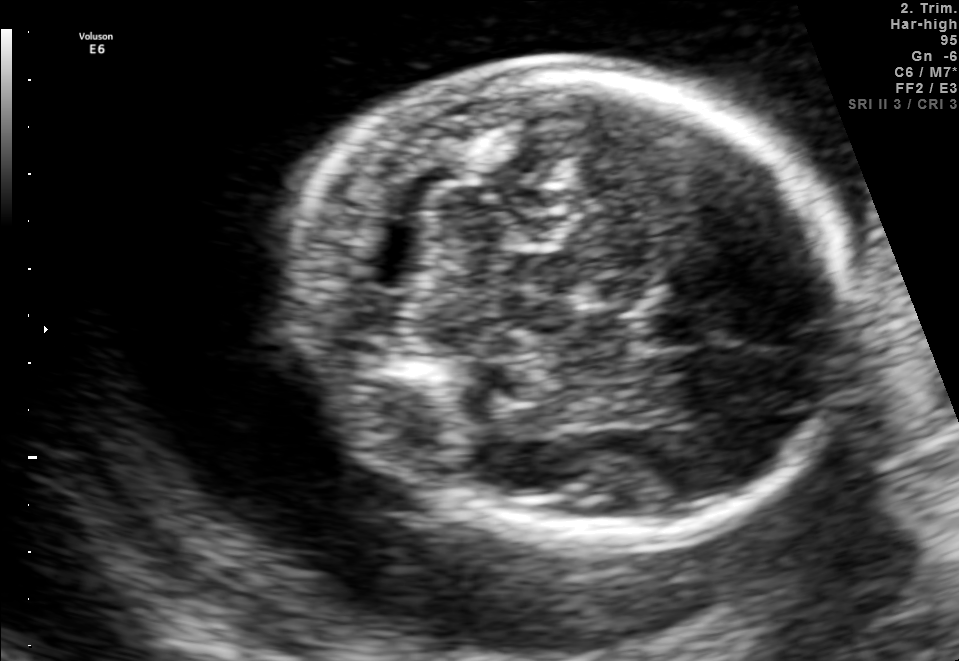
Fetal brain, trans-cerebellum plane. Locate the fetal head.

Head: [297,63,846,538]